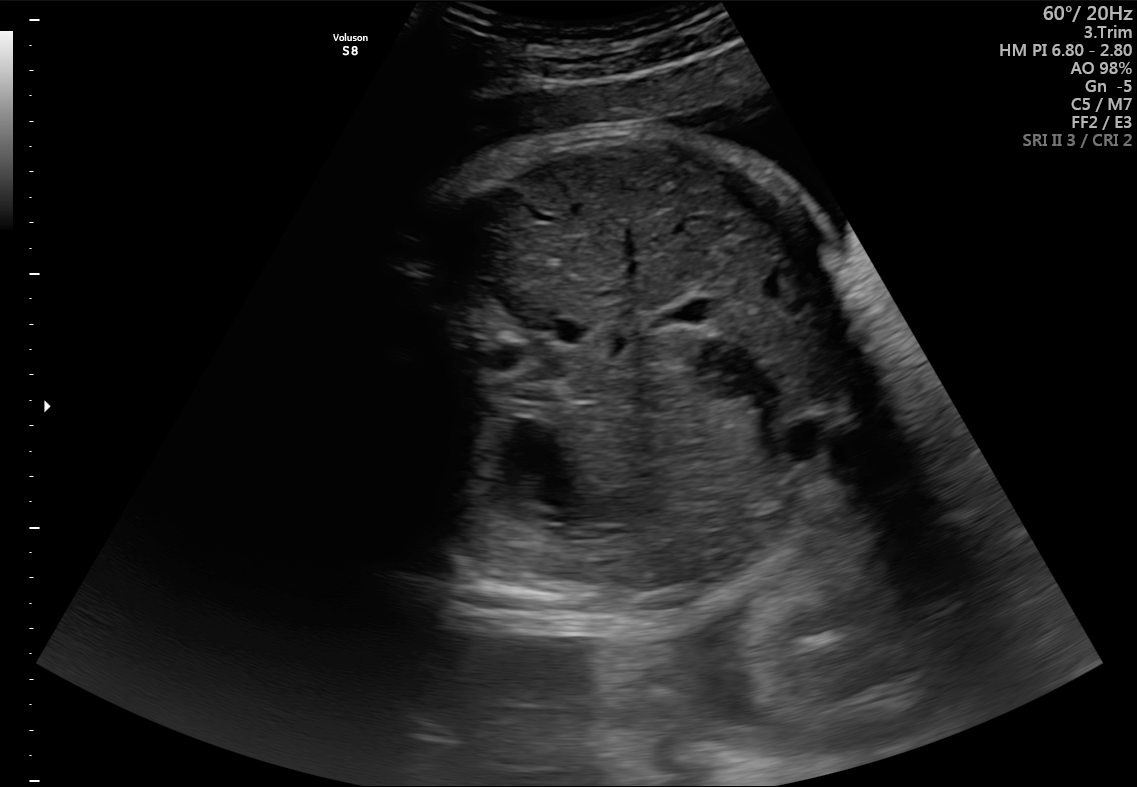
Classify this ultrasound image as one of these — fetal abdomen, fetal brain, fetal femur, fetal thorax, maternal cervix, or other. If it's fetal brain and one of the three standard brain planes (trans-thalamic, trans-cerebellum, trans-ventricular), name which.

Other